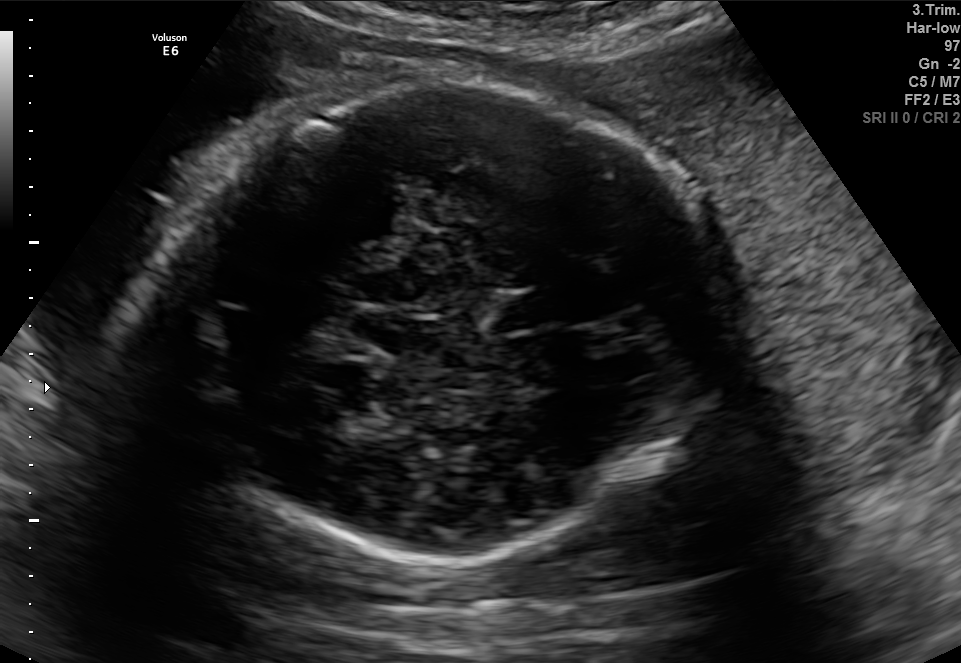
Fetal brain, trans-thalamic plane. Where is the fetal head?

Head bounding box: [168,79,714,560]